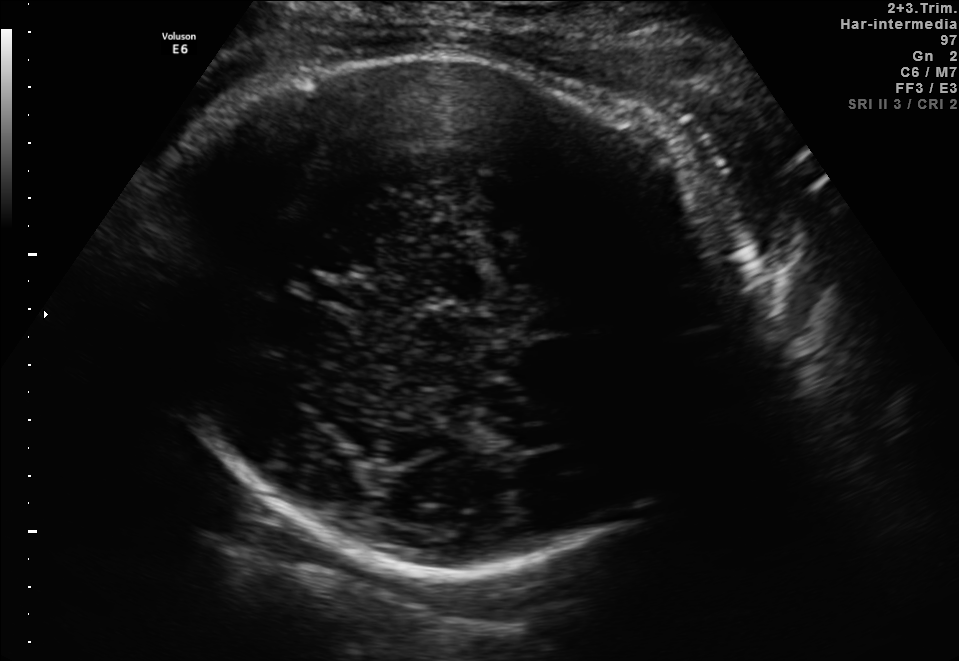
Fetal brain, trans-thalamic plane. Where is the fetal head?

Head bounding box: [145,59,734,570]